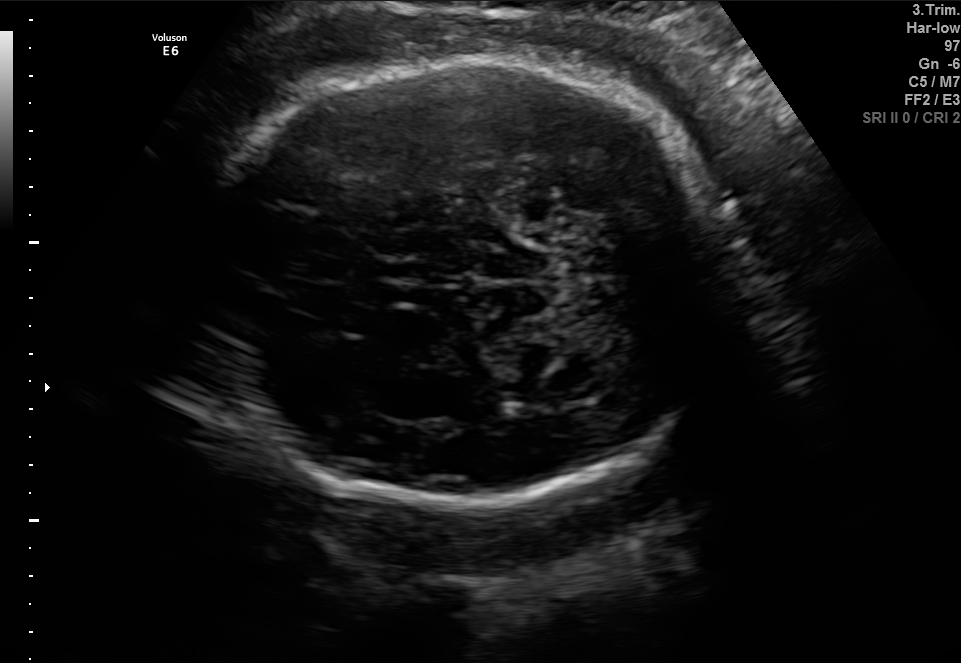
In this fetal brain, trans-cerebellum plane, give bounding boxes for the head outline, cavum septum pellucidum (CSP), and lateral ventricle (LV), where visible.

Head: [192,59,729,506]